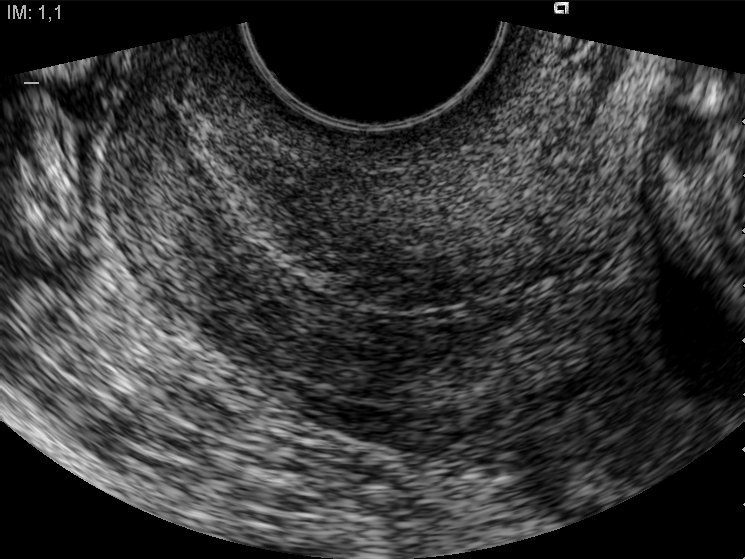
This is a 2D ultrasound frame. Does it show fetal abdomen, fetal brain, fetal femur, fetal thorax, maternal cervix, or other? If it's fetal brain and one of the three standard brain planes (trans-thalamic, trans-cerebellum, trans-ventricular), name which.

Maternal cervix